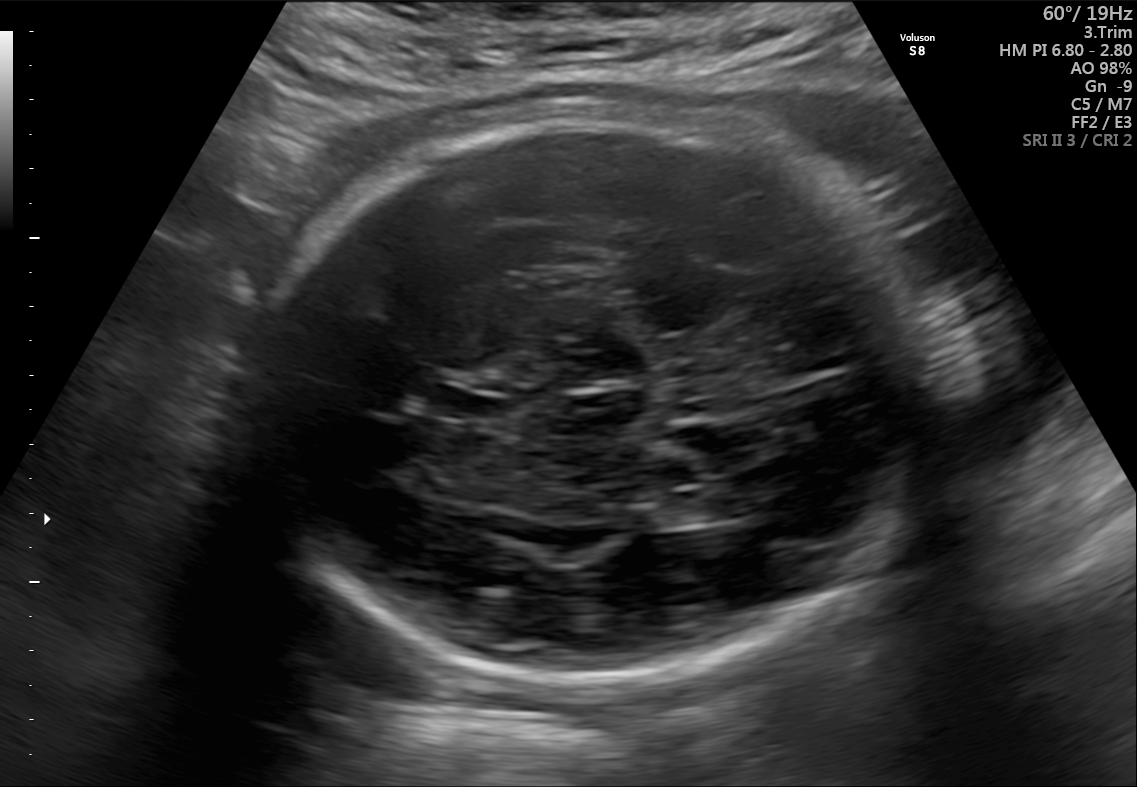
Fetal brain, trans-ventricular plane. Locate the fetal head and, if visible, the cavum septum pellucidum (CSP) and lateral ventricle (LV). Give bounding boxes as [x1,y1,x2,y2].

Head: [248,104,937,700]